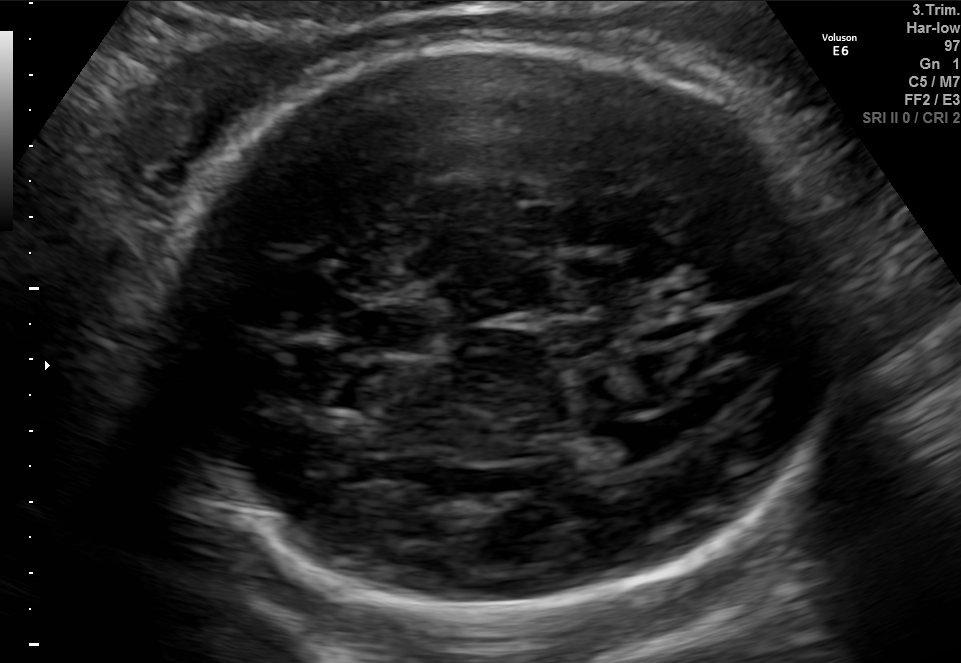
Fetal brain, trans-ventricular plane. Locate the cavum septum pellucidum.

CSP: [360,306,433,354]